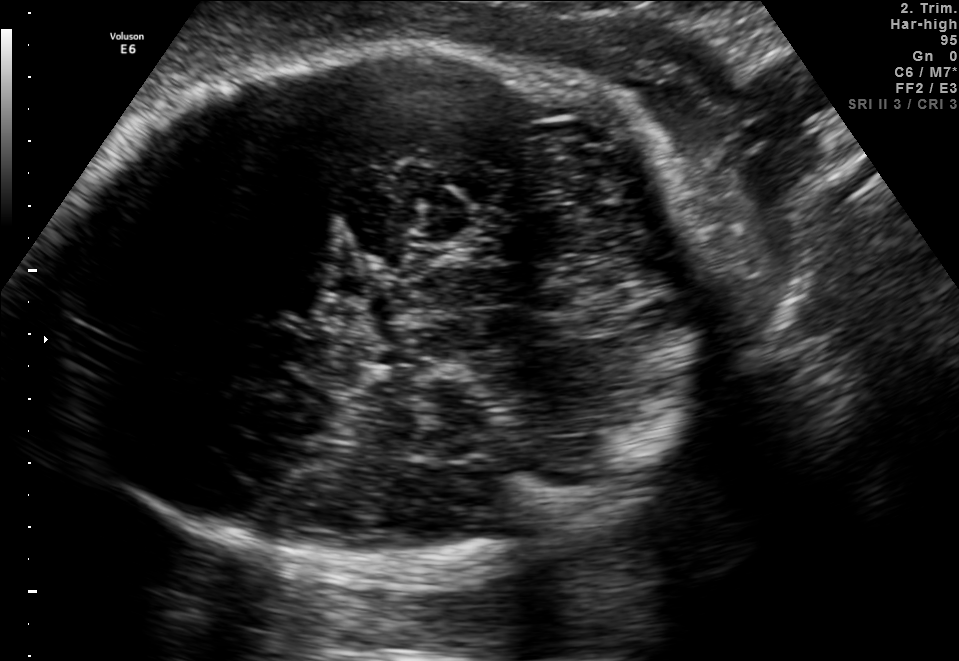
This is a 2D ultrasound frame. Does it show fetal abdomen, fetal brain, fetal femur, fetal thorax, maternal cervix, or other? If it's fetal brain and one of the three standard brain planes (trans-thalamic, trans-cerebellum, trans-ventricular), name which.

Fetal brain (trans-thalamic plane)